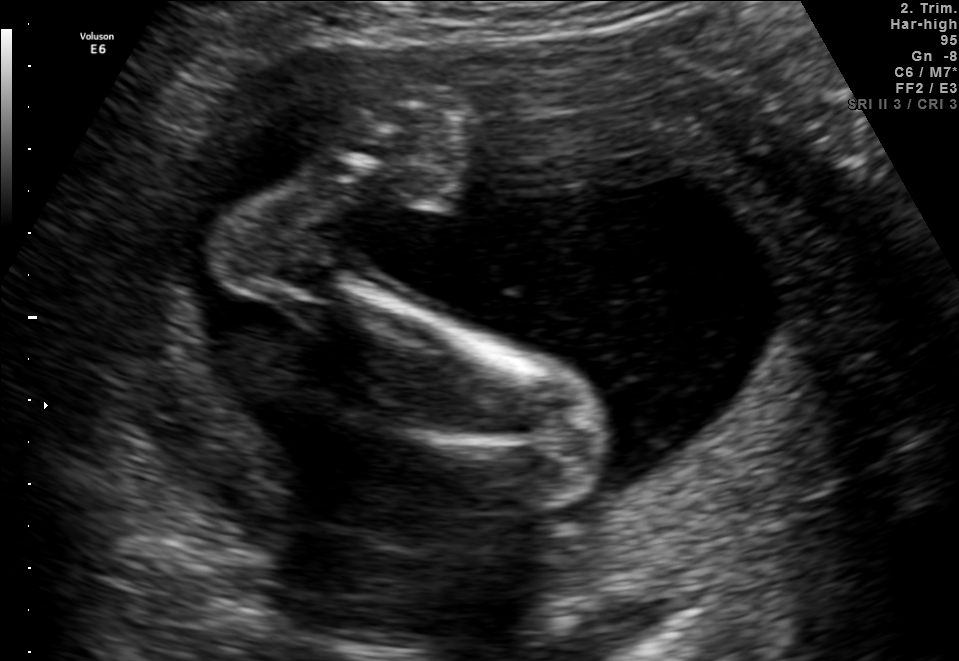
Which standard ultrasound plane is shown: fetal abdomen, fetal brain, fetal femur, fetal thorax, maternal cervix, or other? If it's fetal brain and one of the three standard brain planes (trans-thalamic, trans-cerebellum, trans-ventricular), name which.

Other